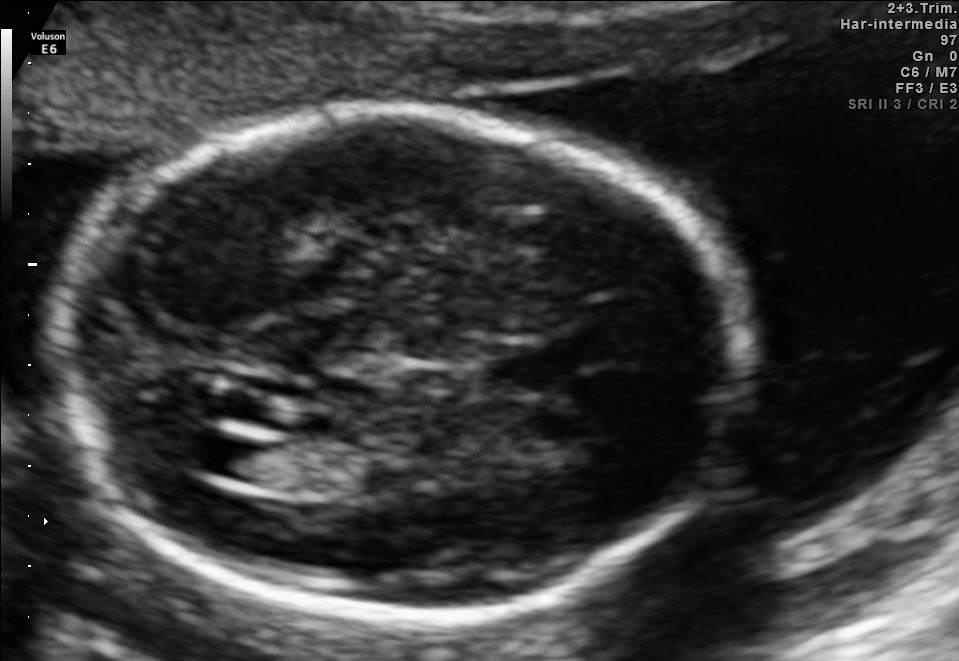
In this fetal brain, trans-ventricular plane, give bounding boxes for the head outline, cavum septum pellucidum (CSP), and lateral ventricle (LV), where visible.

Head: [44,101,771,632]
Lateral ventricle: [197,429,272,485]